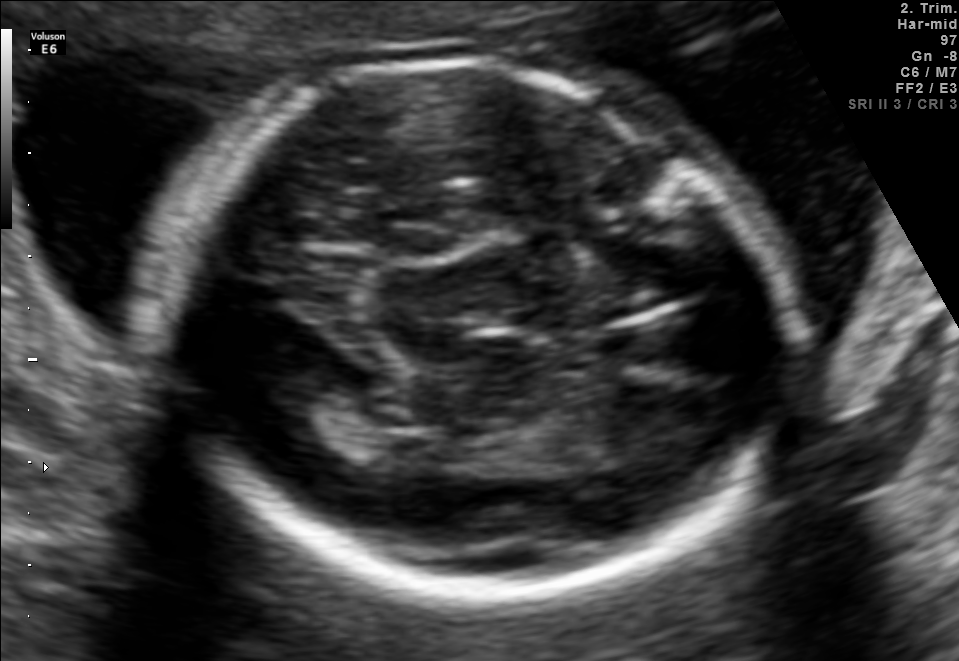
Identify the standard plane in this ultrasound image: fetal abdomen, fetal brain, fetal femur, fetal thorax, maternal cervix, or other. If it's fetal brain and one of the three standard brain planes (trans-thalamic, trans-cerebellum, trans-ventricular), name which.

Fetal brain (trans-thalamic plane)